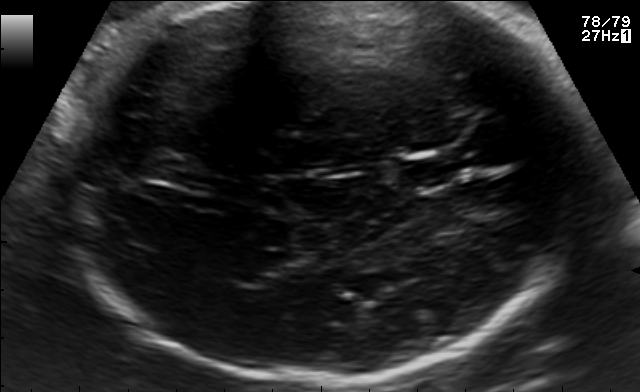
In this fetal brain, trans-thalamic plane, give the bounding box of the cavum septum pellucidum.

[398,153,456,193]